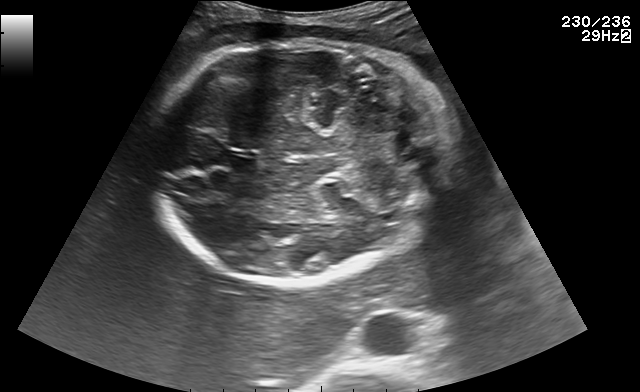
In this fetal brain, trans-cerebellum plane, give the bounding box of the cavum septum pellucidum.

[222,153,258,174]